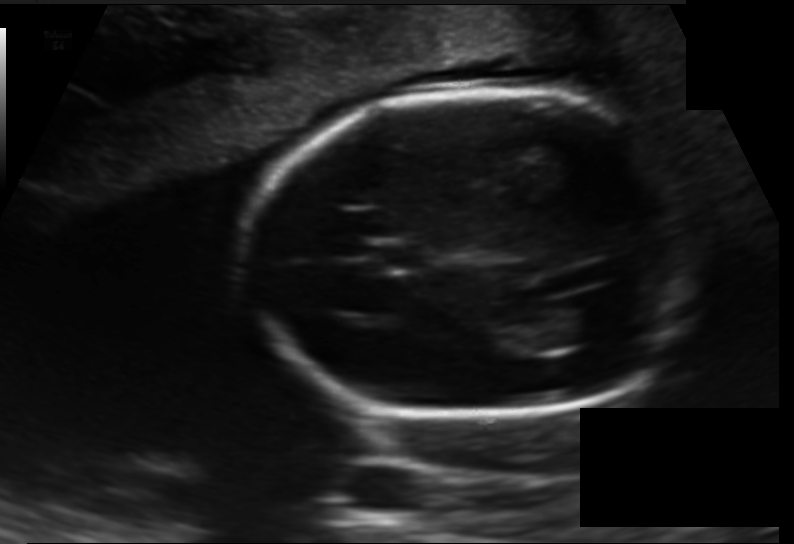
Fetal head ultrasound. Image width: 109.8 mm. Where is the fetal head?

Head bounding box: [243,90,702,416]